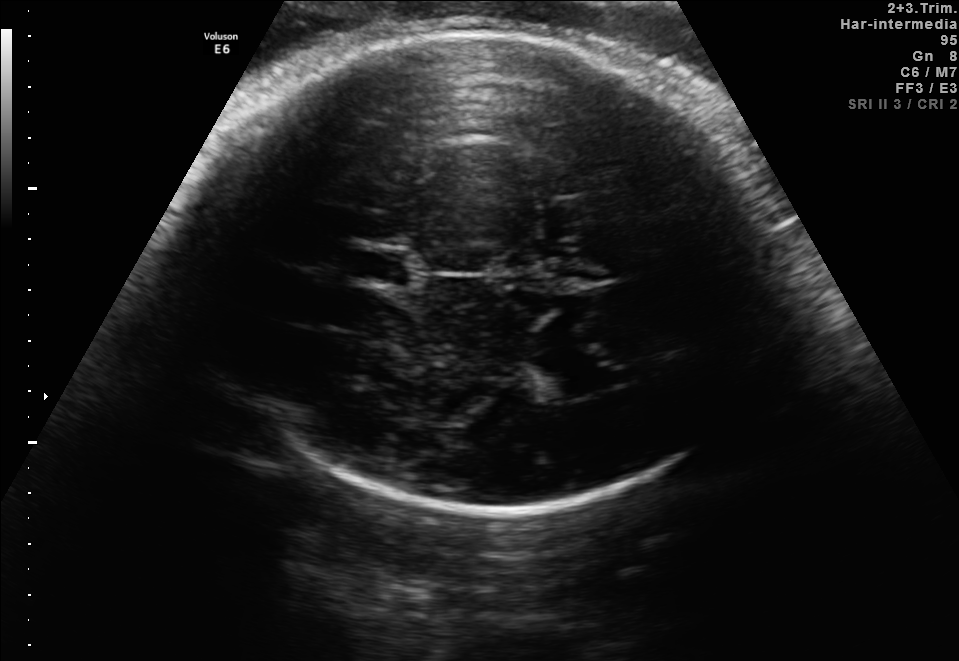
Fetal brain, trans-thalamic plane. Give [x1,y1,x2,y2] bounding boxes for each visible structure among: fetal head, CSP, LV.

Head: [179,32,782,513]
CSP: [353,246,411,288]
Lateral ventricle: [525,343,605,407]